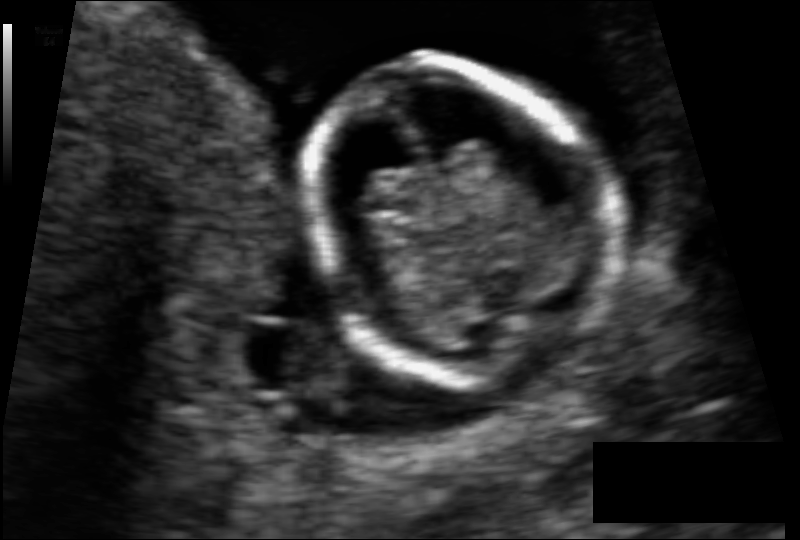
Fetal head ultrasound. Image width: 58.7 mm. Locate the fetal head and, if visible, the cavum septum pellucidum (CSP) and lateral ventricle (LV). Give bounding boxes as [x1,y1,x2,y2].

Head: [306,57,617,386]